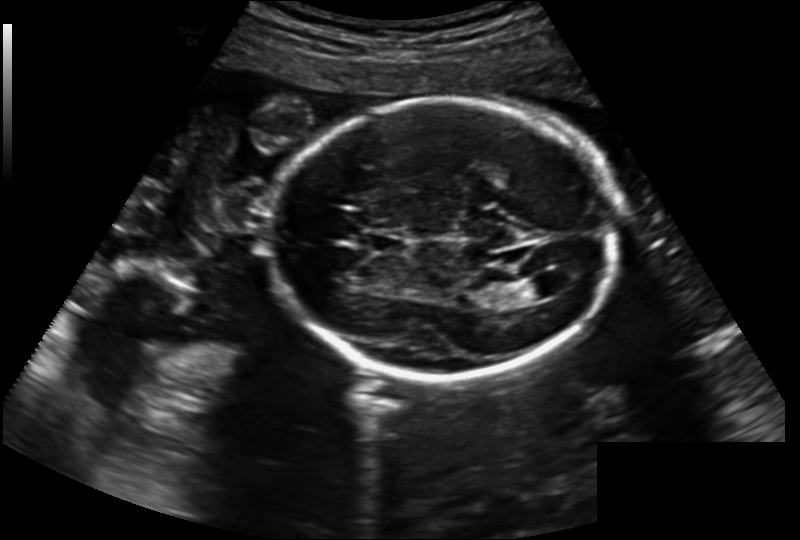
Fetal head ultrasound. Image width: 161.7 mm. Locate the fetal head and, if visible, the cavum septum pellucidum (CSP) and lateral ventricle (LV). Give bounding boxes as [x1,y1,x2,y2].

Head: [267,100,618,378]
CSP: [368,231,405,252]
Lateral ventricle: [519,272,561,304]